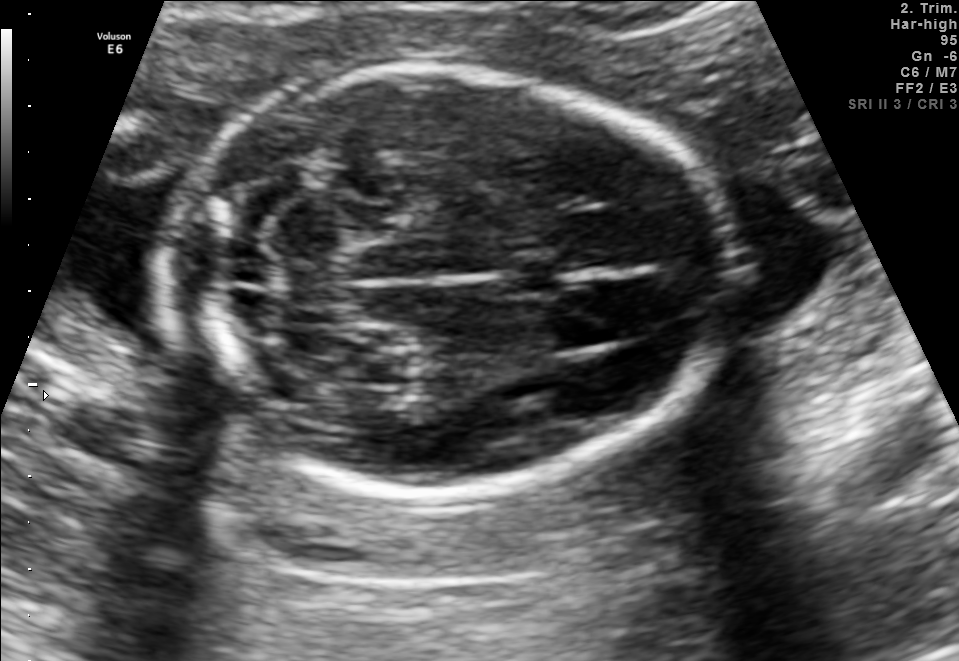
Fetal brain, trans-cerebellum plane. Give [x1,y1,x2,y2] bounding boxes for each visible structure among: fetal head, CSP, LV.

Head: [166,62,725,495]
CSP: [496,255,565,298]